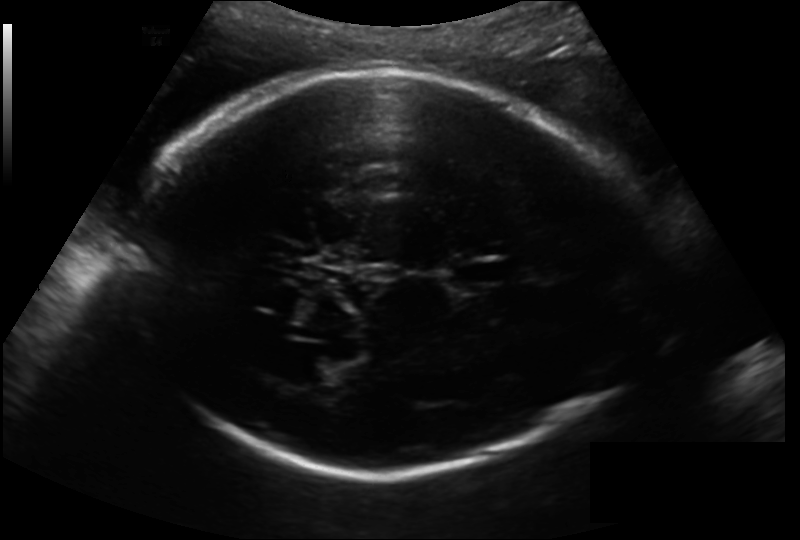
Fetal head ultrasound. Image width: 154.5 mm. Locate the lateral ventricle.

Lateral ventricle: [290,355,342,385]